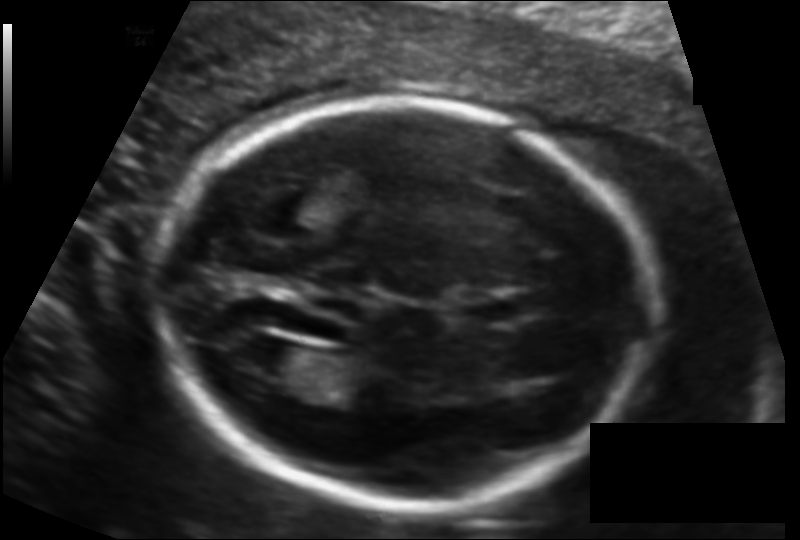
Estimate the fetal head circumference from this 2D ultrasound.

Head circumference: 179.0 mm (image width 98.9 mm).